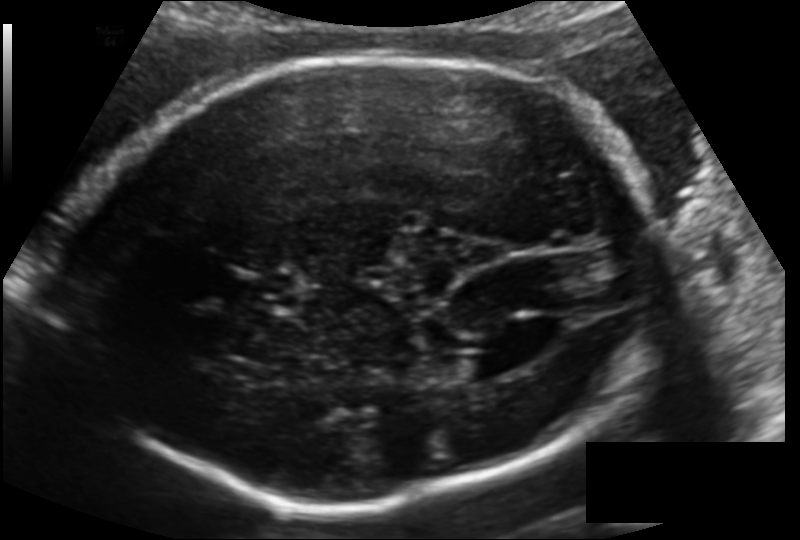
Fetal head ultrasound. Image width: 118.6 mm. Give [x1,y1,x2,y2] bounding boxes for each visible structure among: fetal head, CSP, LV.

Head: [61,57,662,507]
CSP: [229,267,303,314]
Lateral ventricle: [446,346,508,391]